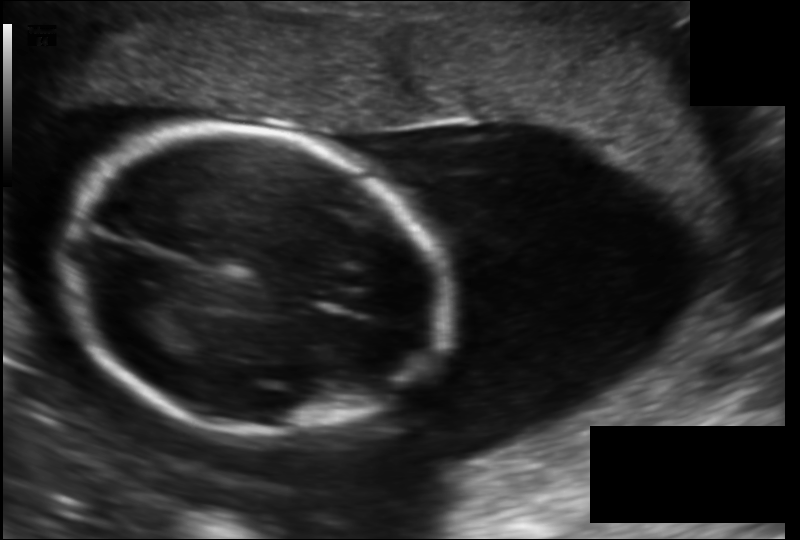
Measure the fetal head circumference shown in this ultrasound image. Image width: 124.6 mm.

Head circumference: 175.2 mm.